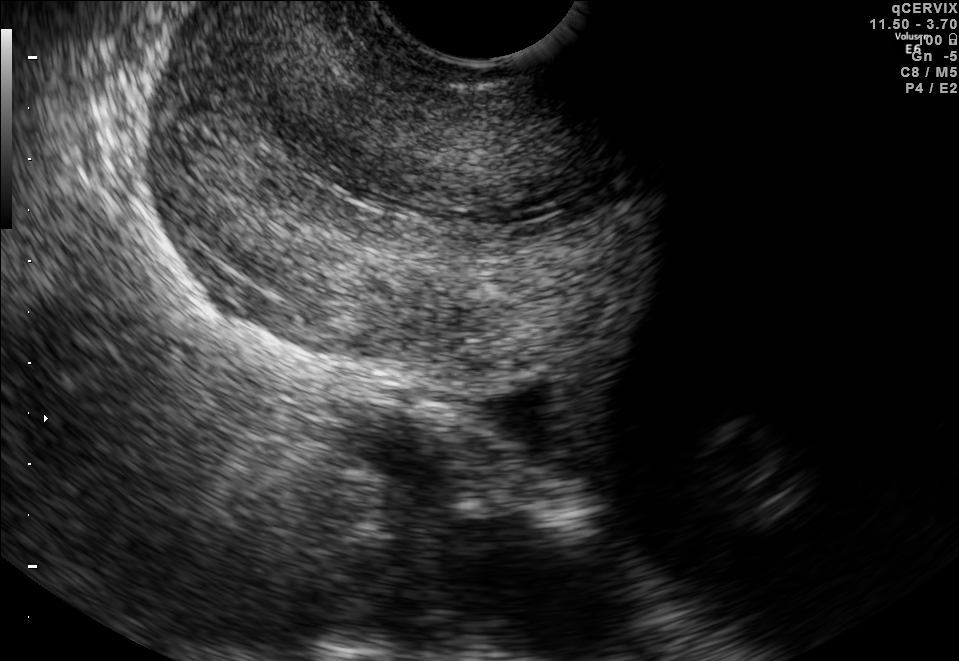
This is a 2D ultrasound frame. Does it show fetal abdomen, fetal brain, fetal femur, fetal thorax, maternal cervix, or other? If it's fetal brain and one of the three standard brain planes (trans-thalamic, trans-cerebellum, trans-ventricular), name which.

Maternal cervix